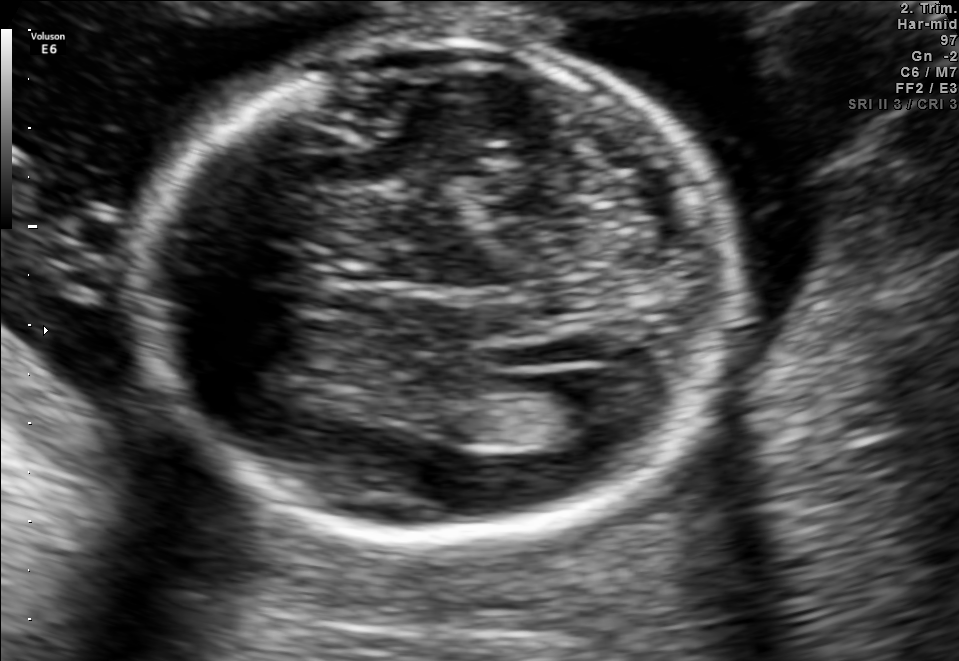
Fetal brain, trans-ventricular plane. Locate the lateral ventricle.

Lateral ventricle: [536,382,632,444]